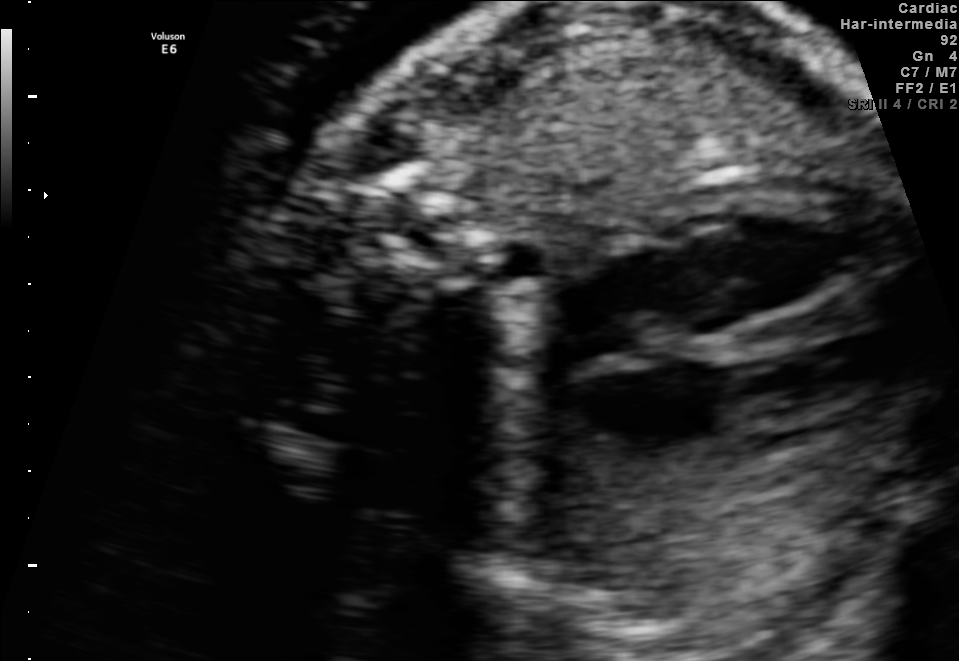
Identify the standard plane in this ultrasound image: fetal abdomen, fetal brain, fetal femur, fetal thorax, maternal cervix, or other. If it's fetal brain and one of the three standard brain planes (trans-thalamic, trans-cerebellum, trans-ventricular), name which.

Fetal thorax